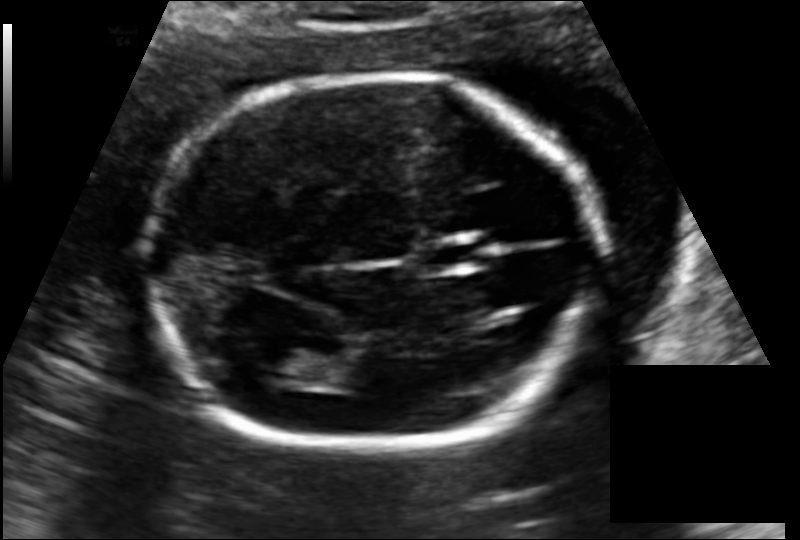
Fetal head ultrasound. Image width: 101.6 mm. Locate the lateral ventricle.

Lateral ventricle: [259,342,325,392]